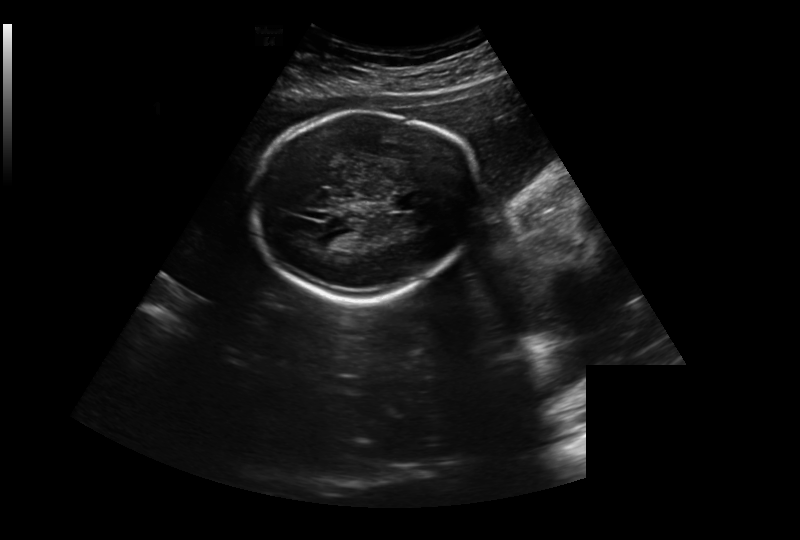
Fetal head ultrasound. Image width: 260.8 mm. Locate the fetal head and, if visible, the cavum septum pellucidum (CSP) and lateral ventricle (LV). Give bounding boxes as [x1,y1,x2,y2].

Head: [253,110,479,301]
CSP: [390,192,425,212]
Lateral ventricle: [316,231,354,249]